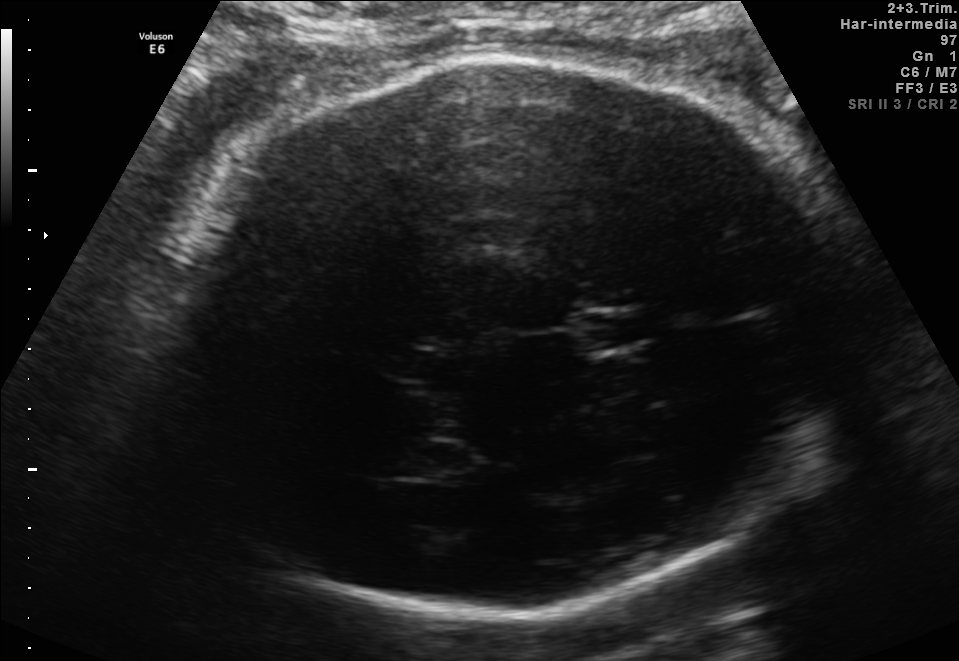
Which standard ultrasound plane is shown: fetal abdomen, fetal brain, fetal femur, fetal thorax, maternal cervix, or other? If it's fetal brain and one of the three standard brain planes (trans-thalamic, trans-cerebellum, trans-ventricular), name which.

Fetal brain (trans-thalamic plane)